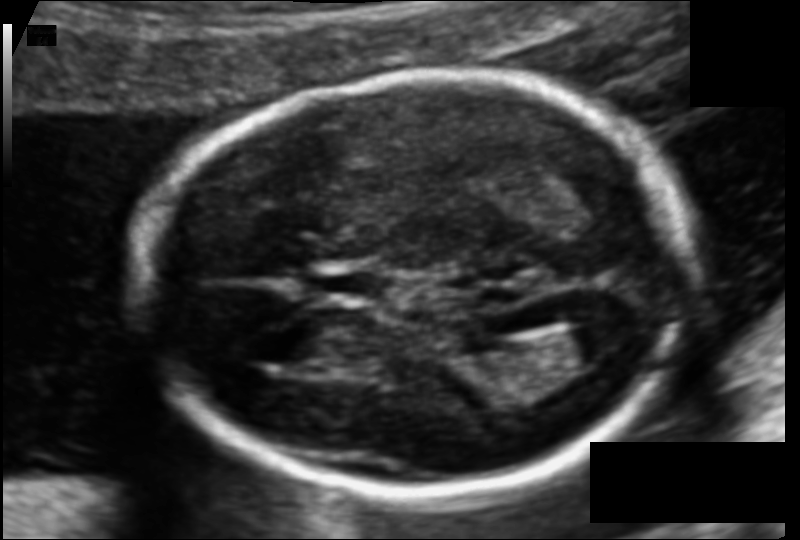
Fetal head ultrasound. Image width: 83.7 mm. Locate the fetal head and, if visible, the cavum septum pellucidum (CSP) and lateral ventricle (LV). Give bounding boxes as [x1,y1,x2,y2].

Head: [140,78,685,489]
CSP: [315,270,382,297]
Lateral ventricle: [554,308,638,375]